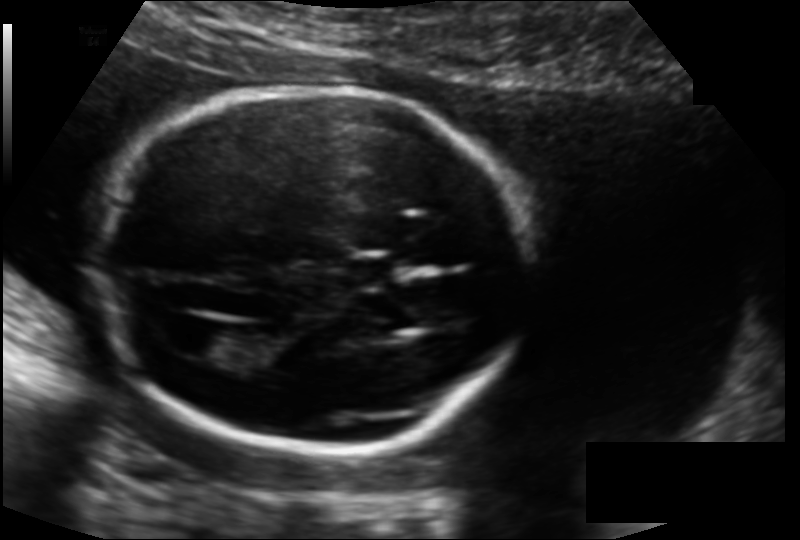
From this fetal ultrasound, estimate the head circumference (image width 107.7 mm).

Head circumference: 174.6 mm.